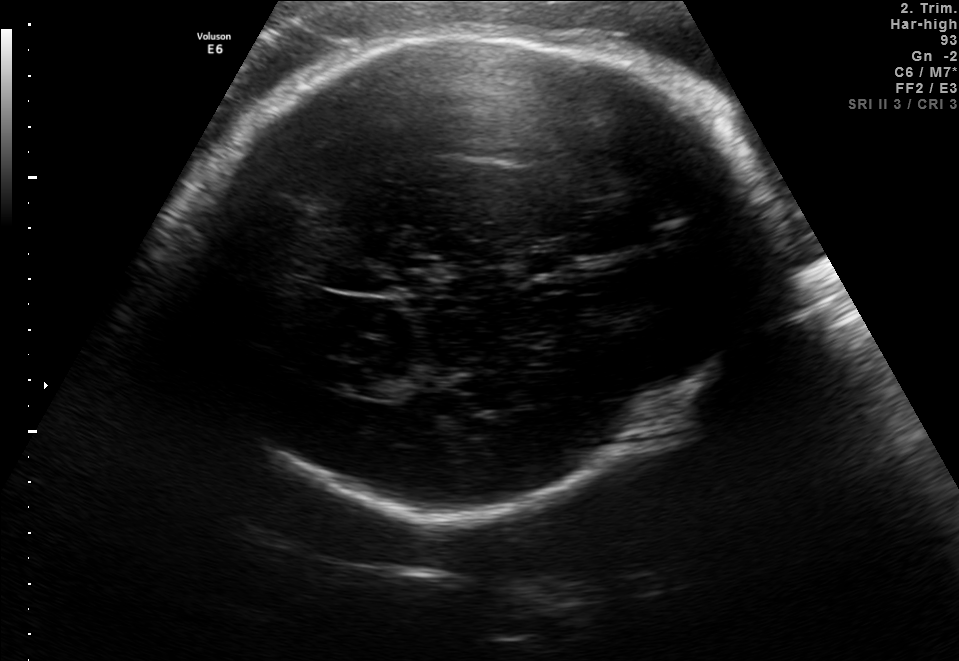
Fetal brain, trans-thalamic plane. Locate the fetal head.

Head: [188,35,759,514]